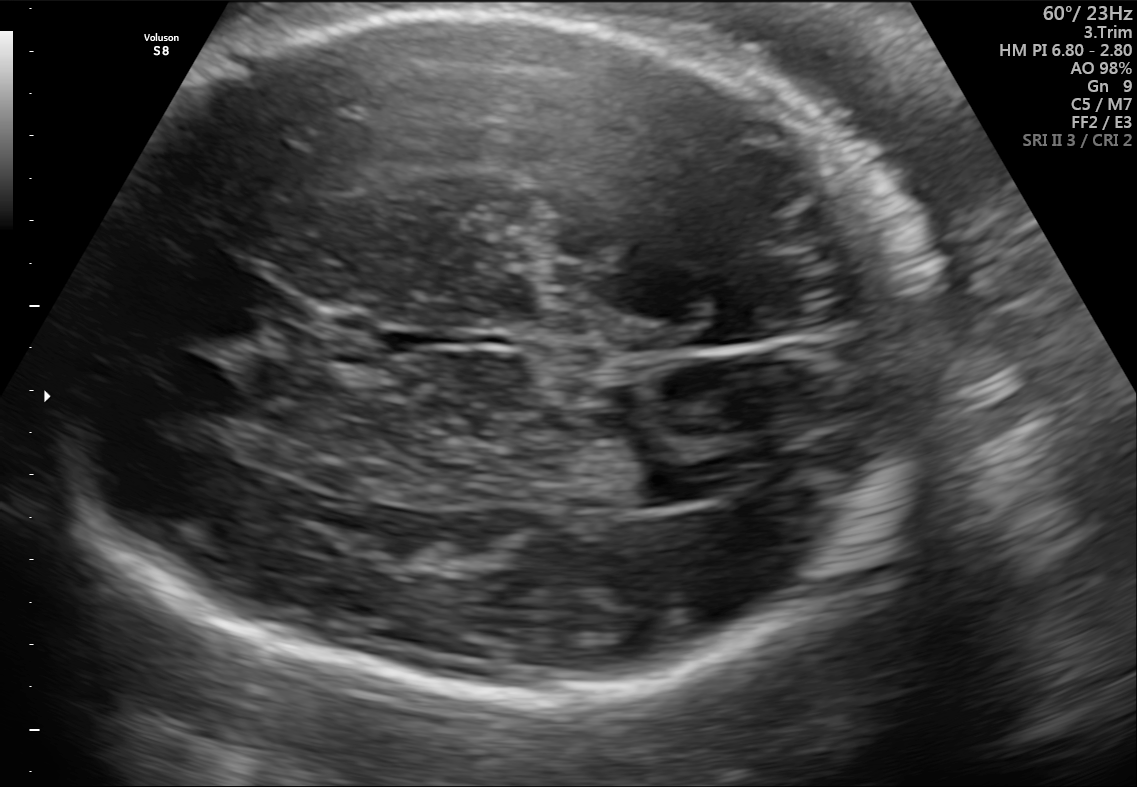
In this fetal brain, trans-ventricular plane, give the bounding box of the cavum septum pellucidum.

[379,333,423,353]